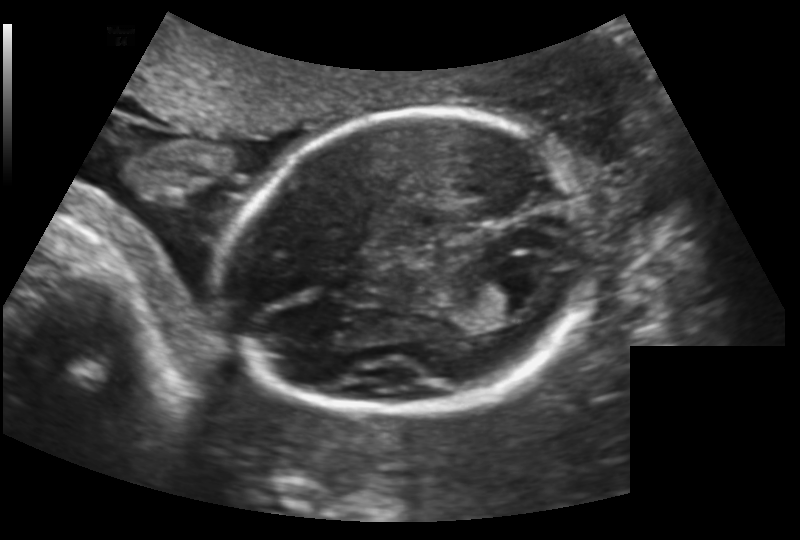
Fetal head ultrasound. Image width: 127.5 mm. Locate the fetal head.

Head: [227,110,598,415]